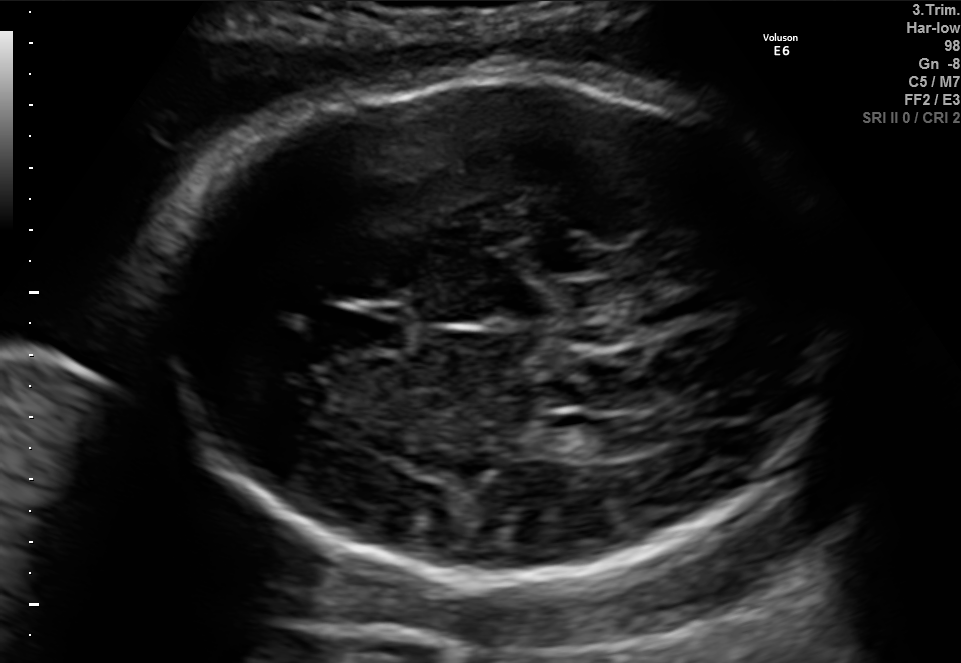
In this fetal brain, trans-ventricular plane, give the bounding box of the lateral ventricle.

[588,407,677,460]